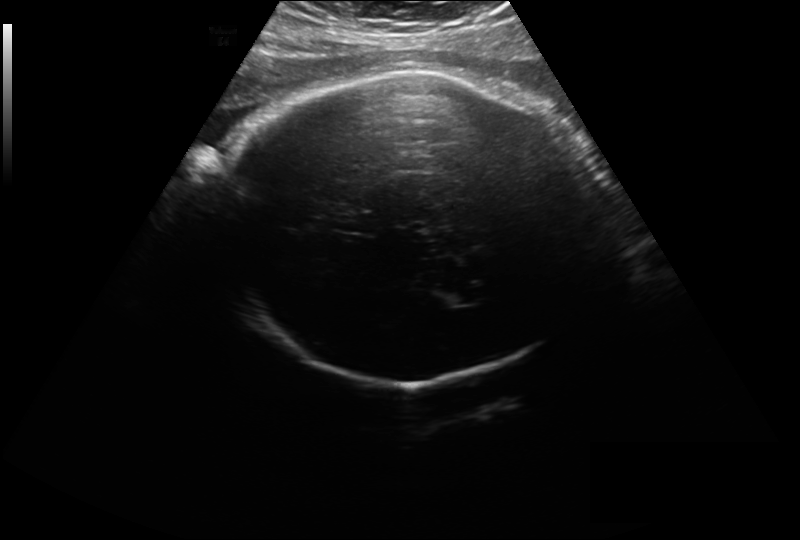
Estimate the fetal head circumference from this 2D ultrasound. Image width: 237.5 mm.

Head circumference: 329.3 mm.